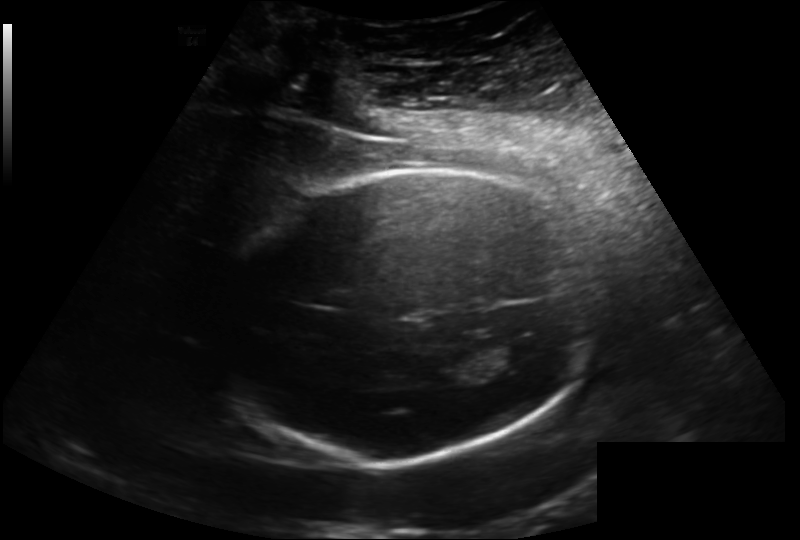
In this fetal head ultrasound, give bounding boxes for the head outline, cavum septum pellucidum (CSP), and lateral ventricle (LV), where visible. Image width: 161.6 mm.

Head: [208,171,606,461]
Lateral ventricle: [488,332,551,378]